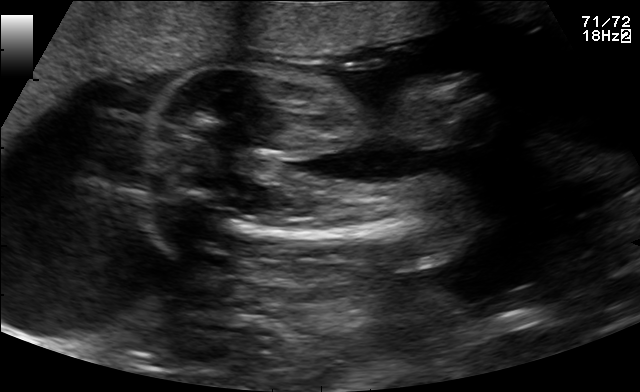
This is a 2D ultrasound frame. Does it show fetal abdomen, fetal brain, fetal femur, fetal thorax, maternal cervix, or other? If it's fetal brain and one of the three standard brain planes (trans-thalamic, trans-cerebellum, trans-ventricular), name which.

Fetal femur